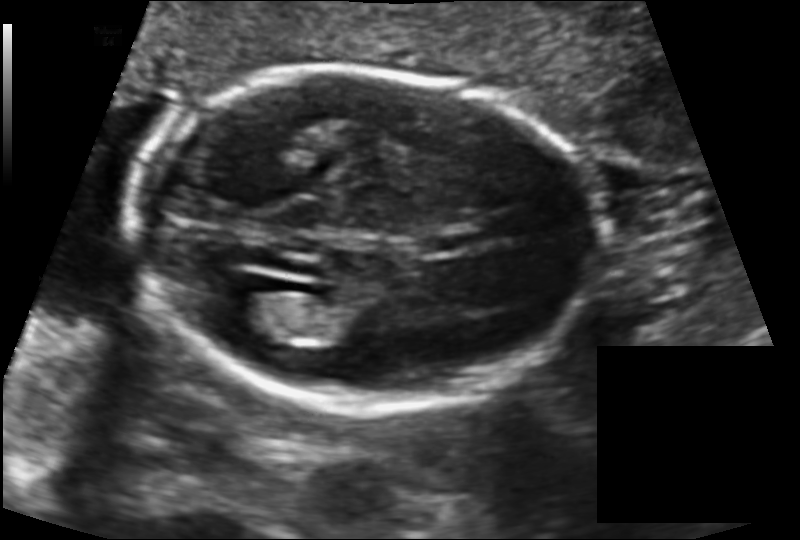
Estimate the fetal head circumference from this 2D ultrasound.

Head circumference: 174.8 mm (image width 105.0 mm).